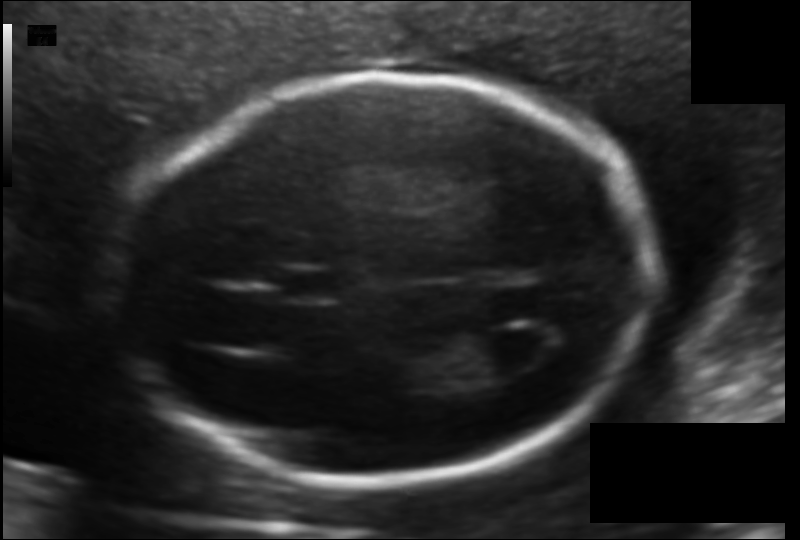
Fetal head ultrasound. Image width: 93.0 mm. Locate the cavum septum pellucidum.

CSP: [270,269,342,300]